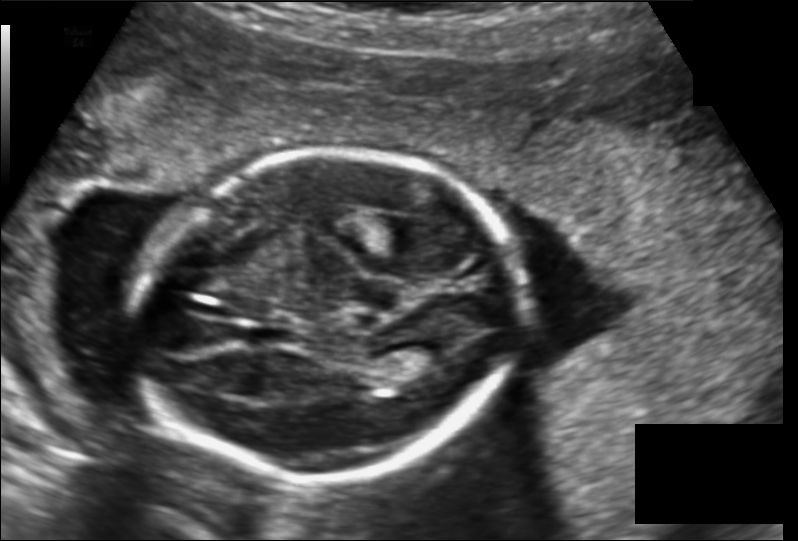
Fetal head ultrasound. Image width: 118.8 mm. Locate the fetal head and, if visible, the cavum septum pellucidum (CSP) and lateral ventricle (LV). Give bounding boxes as [x1,y1,x2,y2].

Head: [134,151,524,480]
CSP: [250,324,294,346]
Lateral ventricle: [398,331,462,377]